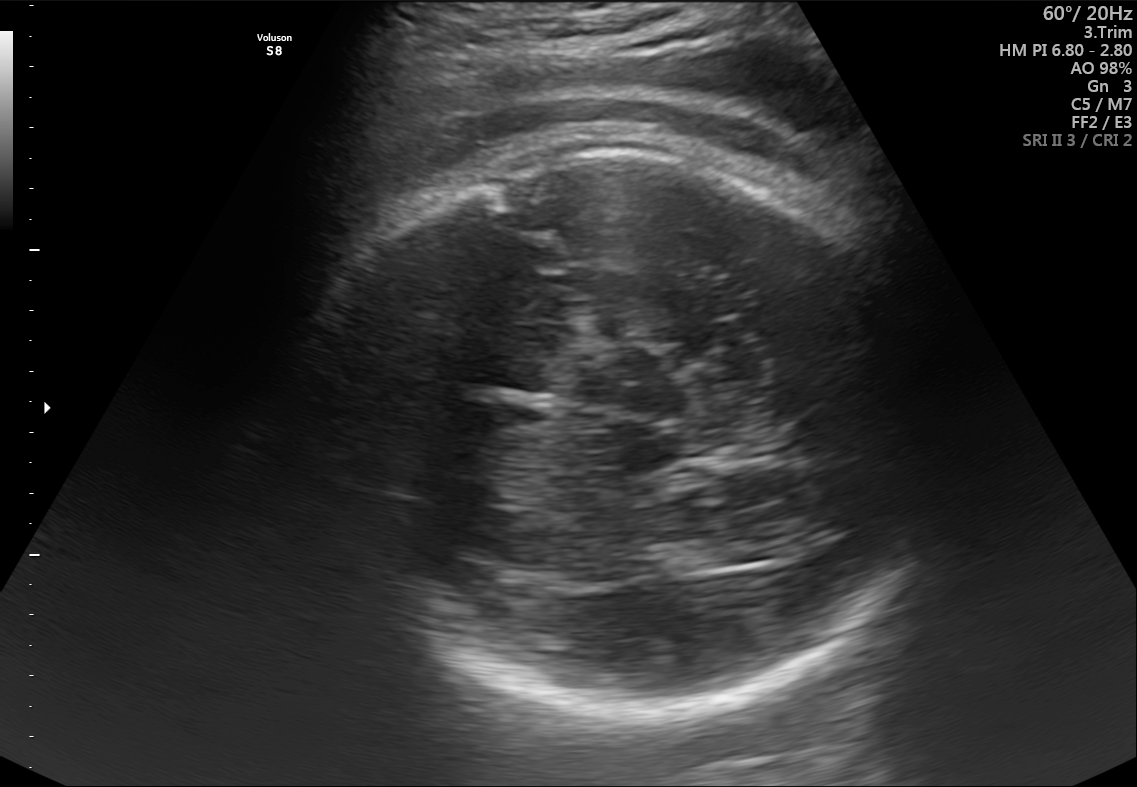
Fetal brain, trans-thalamic plane. Where is the fetal head?

Head bounding box: [293,140,963,725]